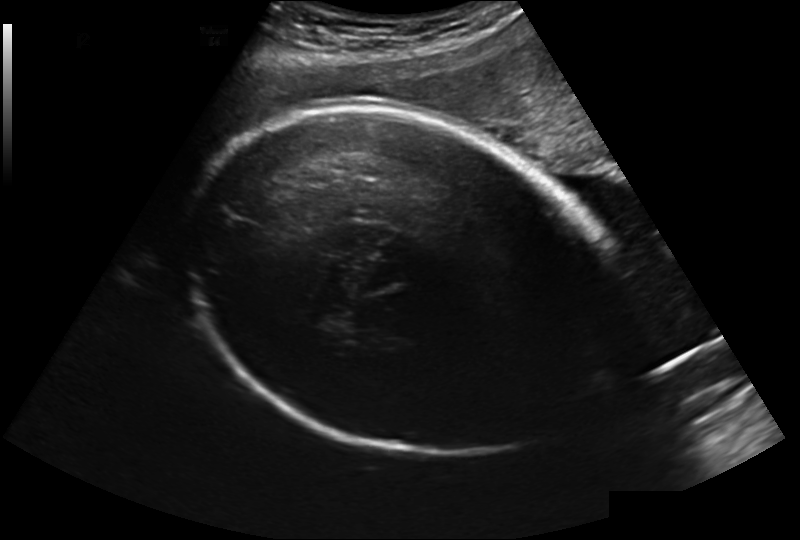
What is the fetal head circumference? Image width is 192.6 mm.

303.3 mm